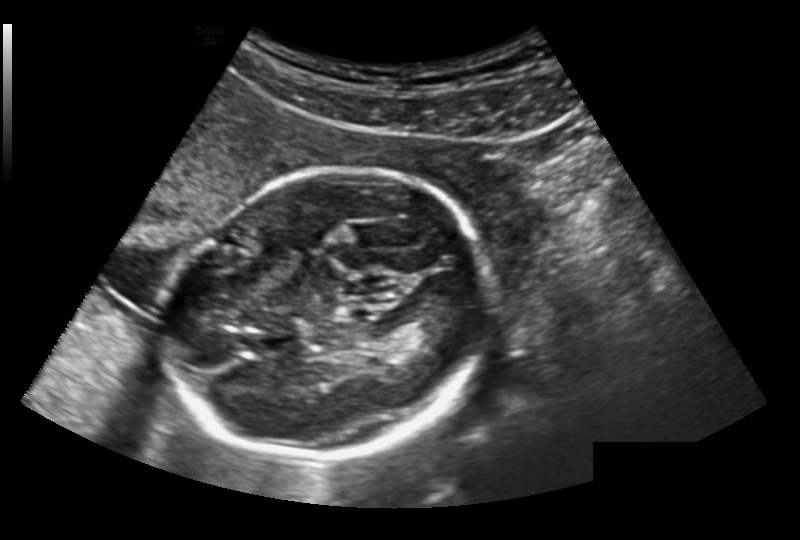
Measure the fetal head circumference shown in this ultrasound image. Image width: 152.5 mm.

Head circumference: 191.9 mm.